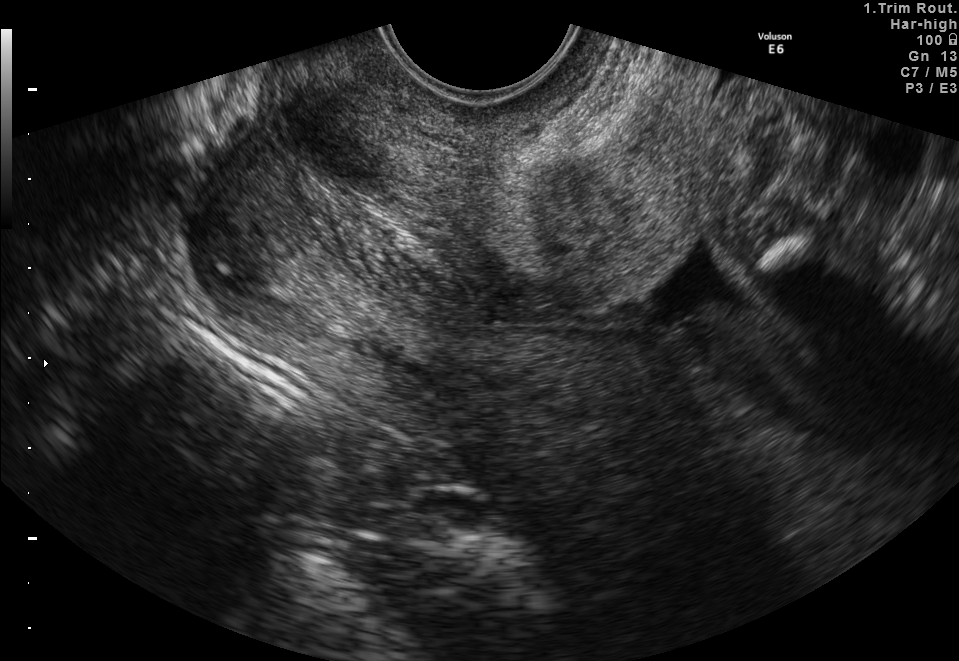
Identify the standard plane in this ultrasound image: fetal abdomen, fetal brain, fetal femur, fetal thorax, maternal cervix, or other. If it's fetal brain and one of the three standard brain planes (trans-thalamic, trans-cerebellum, trans-ventricular), name which.

Maternal cervix